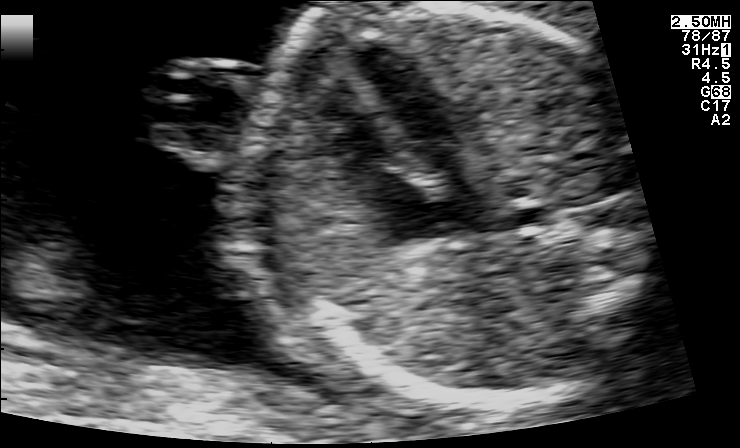
Classify this ultrasound image as one of these — fetal abdomen, fetal brain, fetal femur, fetal thorax, maternal cervix, or other. If it's fetal brain and one of the three standard brain planes (trans-thalamic, trans-cerebellum, trans-ventricular), name which.

Fetal thorax